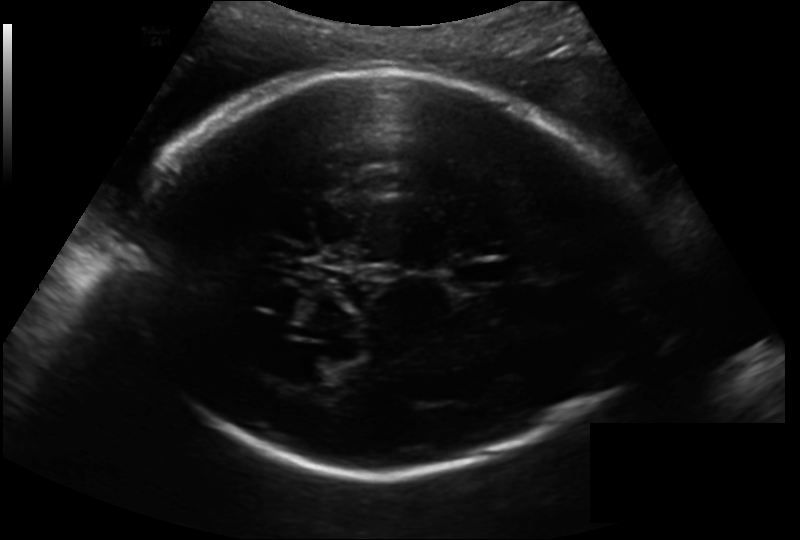
In this fetal head ultrasound, give the bounding box of the fetal head. Image width: 154.5 mm.

[128,71,640,474]